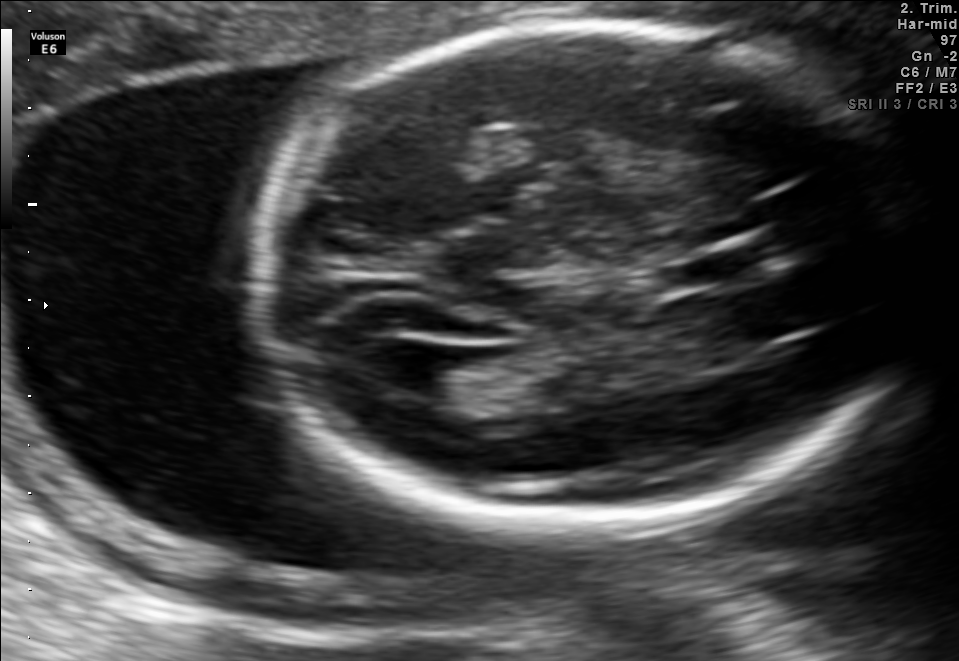
Fetal brain, trans-ventricular plane. Locate the fetal head.

Head: [243,15,934,544]